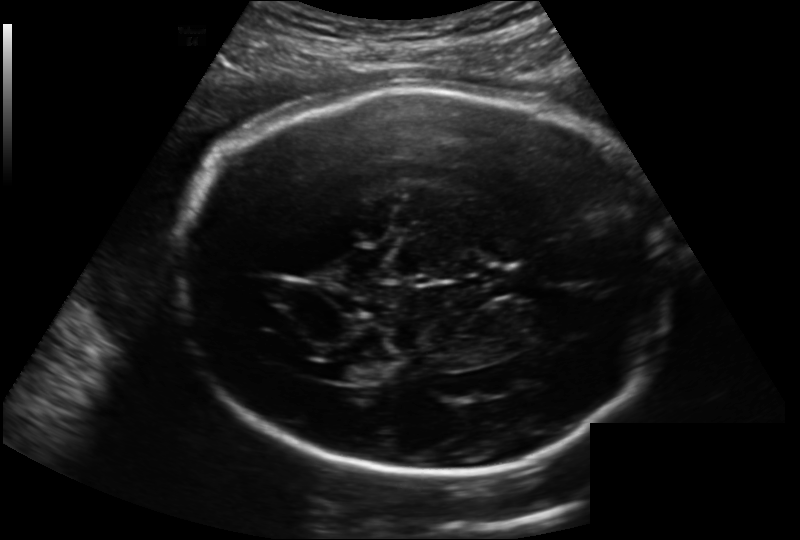
Fetal head ultrasound. Image width: 161.8 mm. Where is the cavum septum pellucidum?

CSP bounding box: [479,258,540,302]